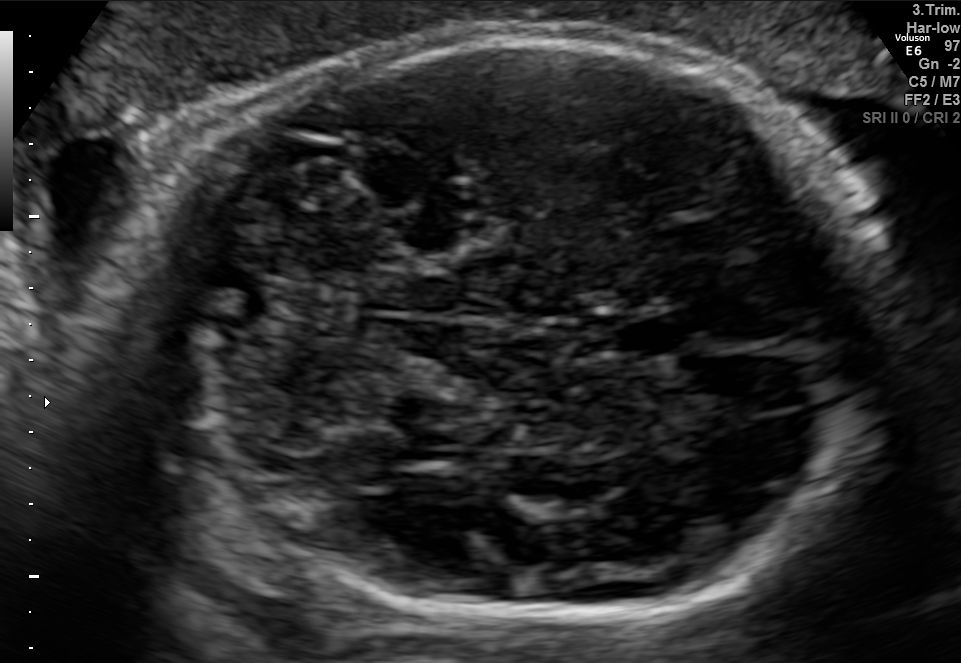
Fetal brain, trans-cerebellum plane. Where is the fetal head?

Head bounding box: [124,35,899,626]